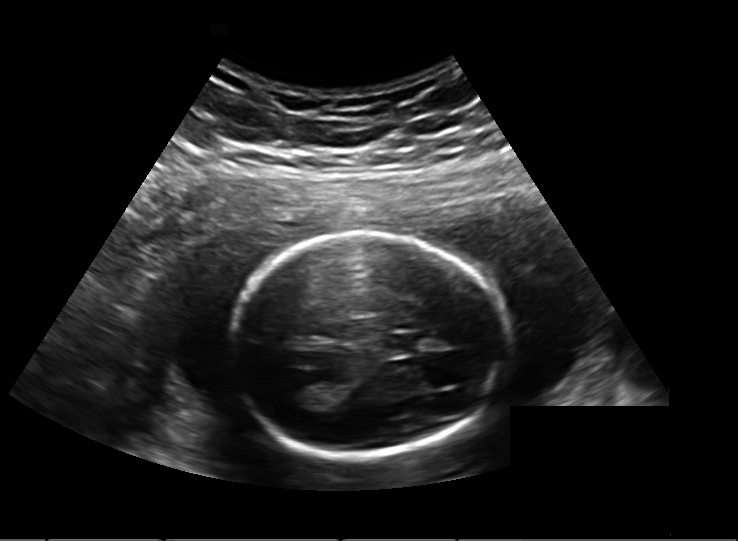
In this fetal head ultrasound, give bounding boxes for the head outline, cavum septum pellucidum (CSP), and lateral ventricle (LV), where visible. Image width: 149.5 mm.

Head: [232,232,503,456]
CSP: [385,332,418,355]
Lateral ventricle: [282,377,319,409]